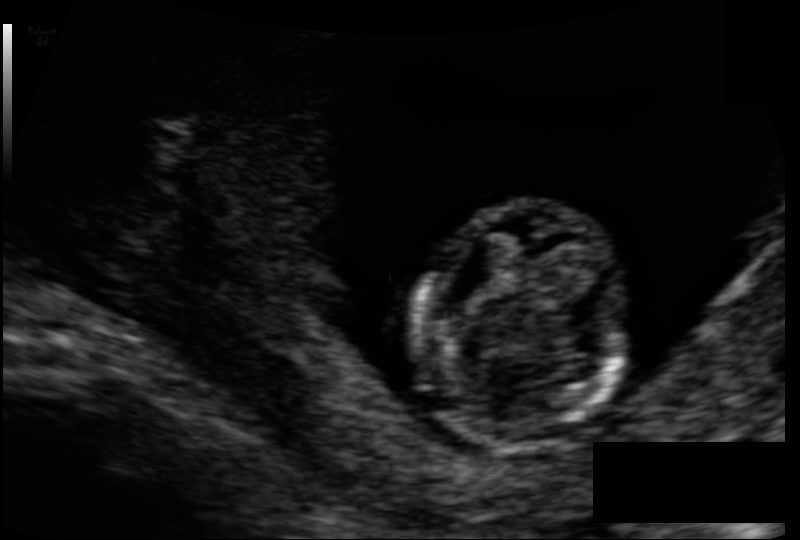
Measure the fetal head circumference shown in this ultrasound image. Image width: 76.4 mm.

Head circumference: 72.5 mm.